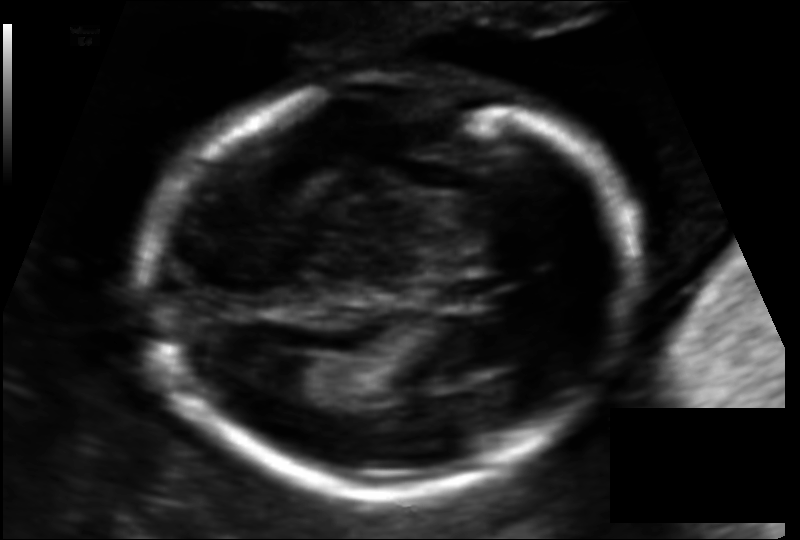
Estimate the fetal head circumference from this 2D ultrasound. Image width: 92.3 mm.

Head circumference: 170.9 mm.